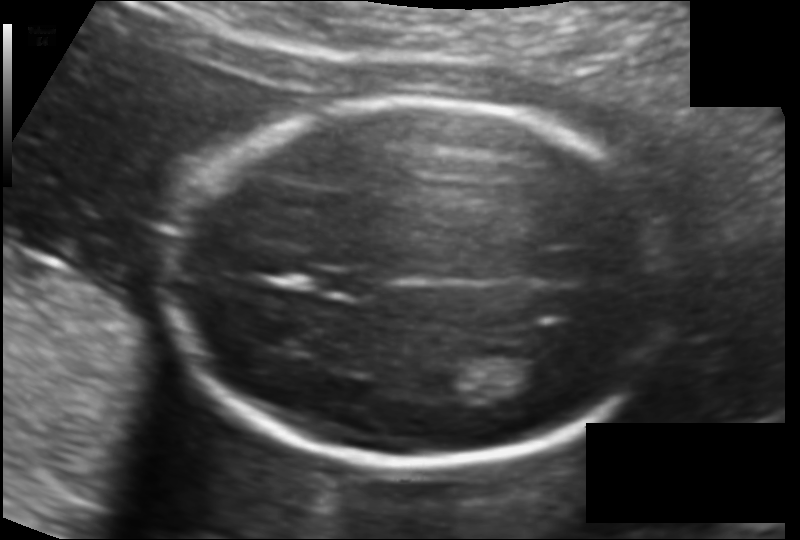
Estimate the fetal head circumference from this 2D ultrasound. Image width: 97.1 mm.

Head circumference: 169.7 mm.